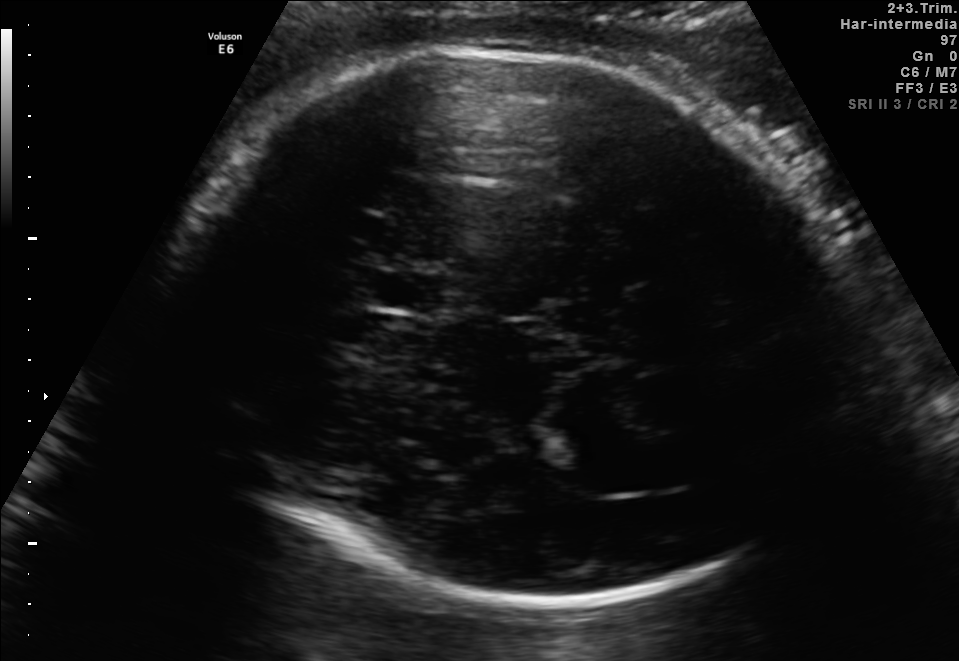
Fetal brain, trans-thalamic plane. Locate the fetal head and, if visible, the cavum septum pellucidum (CSP) and lateral ventricle (LV). Give bounding boxes as [x1,y1,x2,y2].

Head: [186,46,841,605]
CSP: [368,266,441,315]
Lateral ventricle: [560,442,680,499]